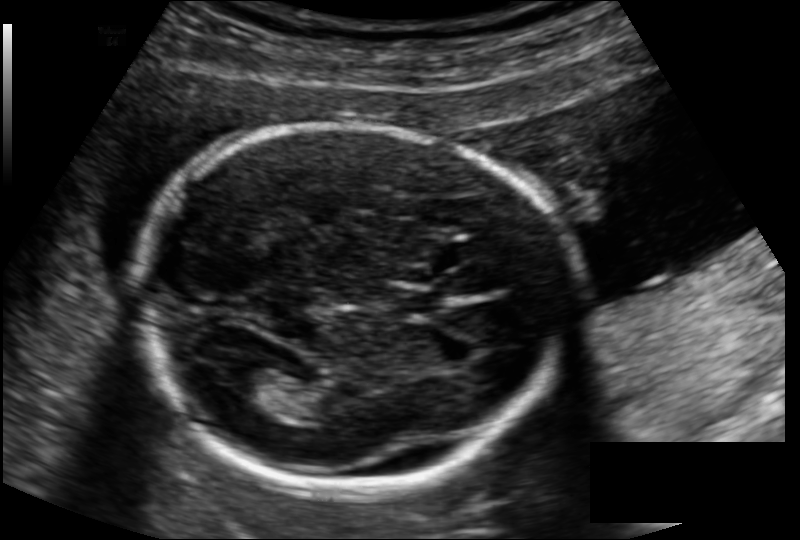
In this fetal head ultrasound, give the bounding box of the fetal head. Image width: 107.6 mm.

[141,122,562,492]